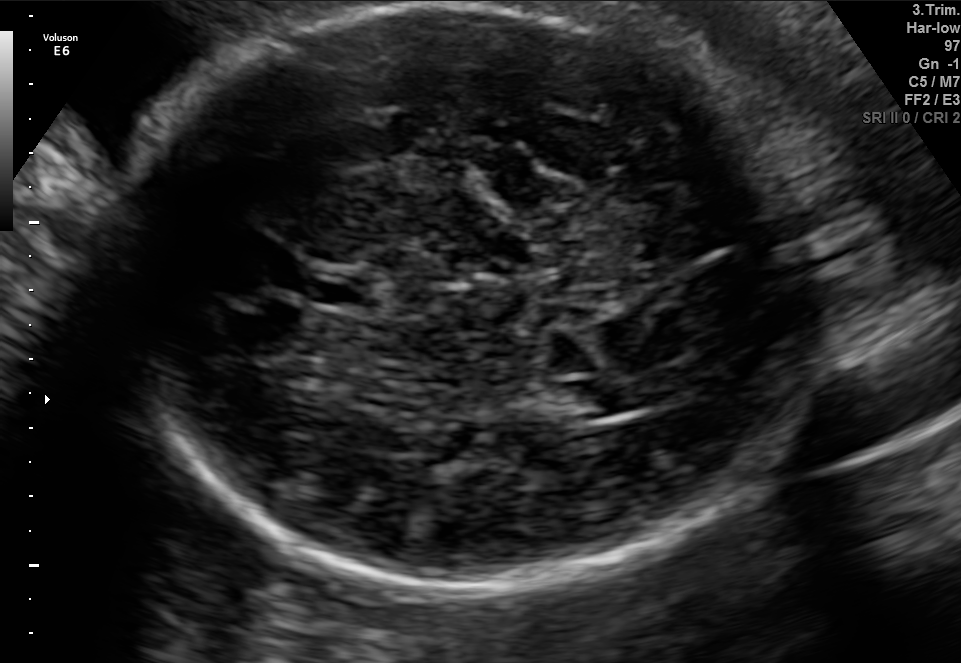
Fetal brain, trans-ventricular plane. Give [x1,y1,x2,y2] bounding boxes for each visible structure among: fetal head, CSP, LV.

Head: [84,4,845,601]
CSP: [311,270,371,311]
Lateral ventricle: [565,368,656,422]